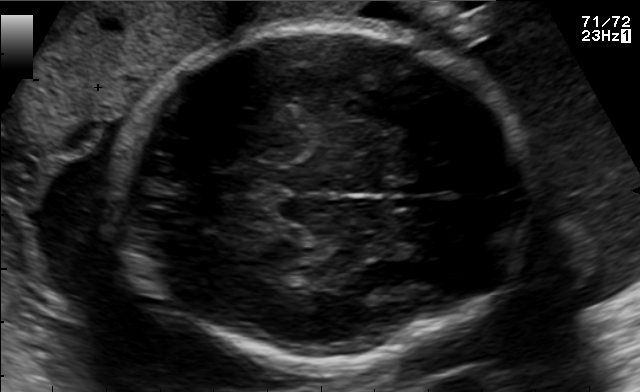
Fetal brain, trans-thalamic plane. Locate the fetal head.

Head: [112,27,528,364]